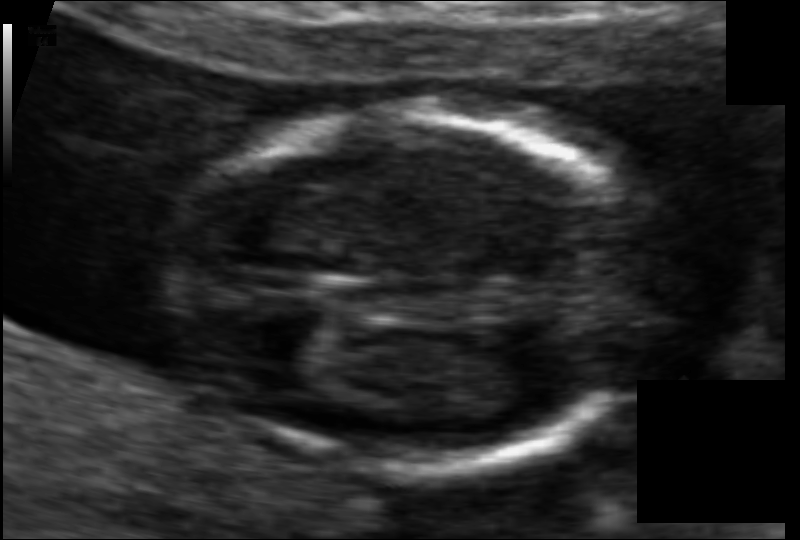
What is the fetal head circumference? Image width is 51.8 mm.

88.5 mm